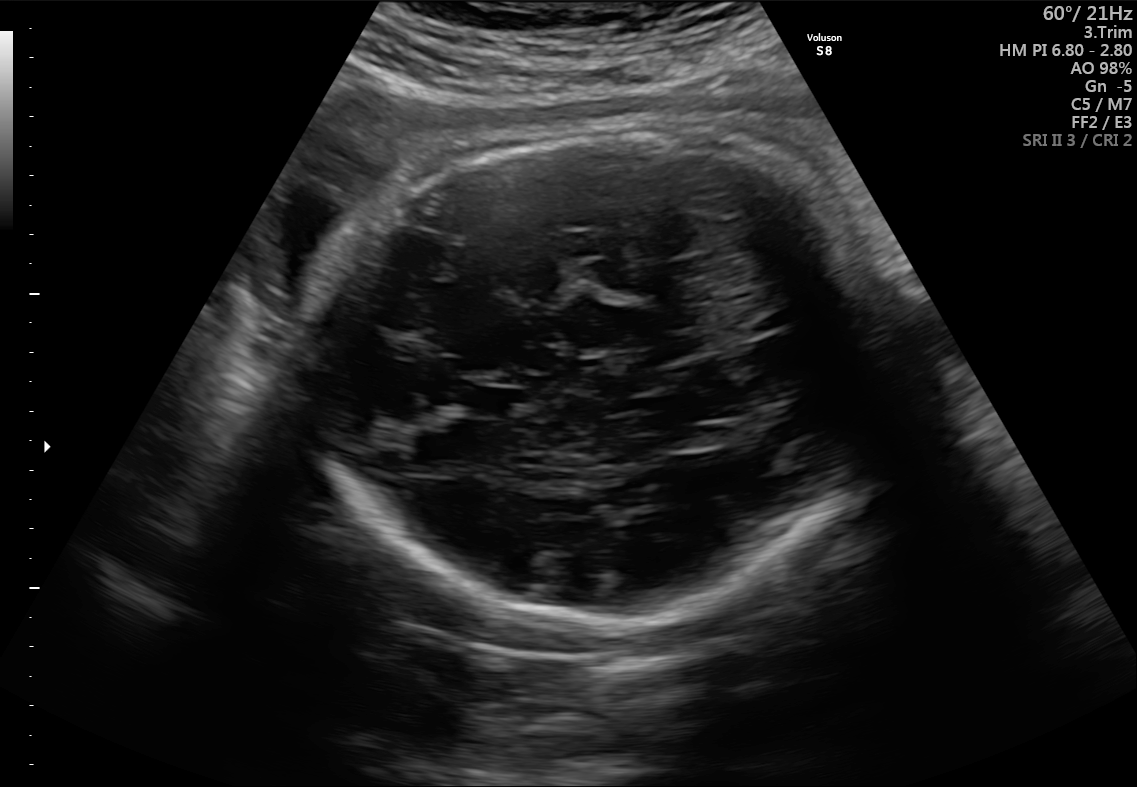
In this fetal brain, trans-thalamic plane, give bounding boxes for the head outline, cavum septum pellucidum (CSP), and lateral ventricle (LV), where visible.

Head: [313,131,890,623]
CSP: [474,387,525,418]
Lateral ventricle: [670,421,734,452]